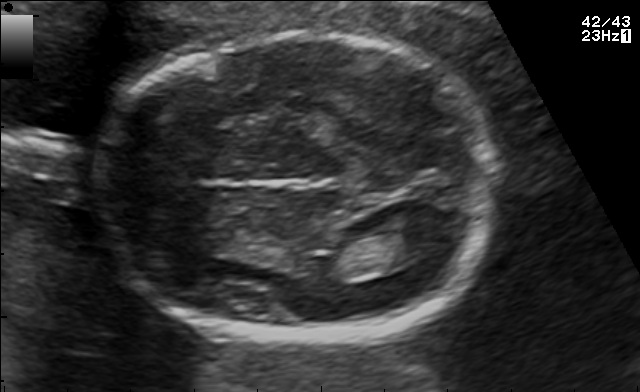
Fetal brain, trans-thalamic plane. Where is the fetal head?

Head bounding box: [98,35,497,339]